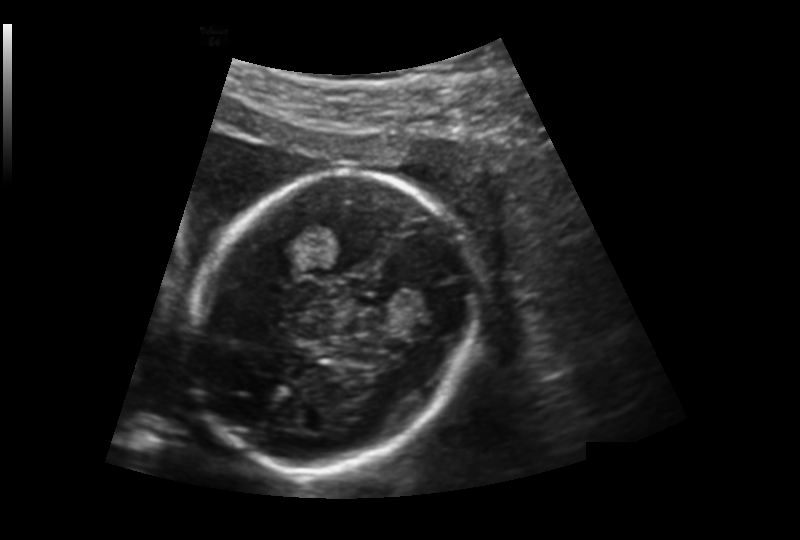
What is the fetal head circumference? Image width is 140.4 mm.

165.7 mm